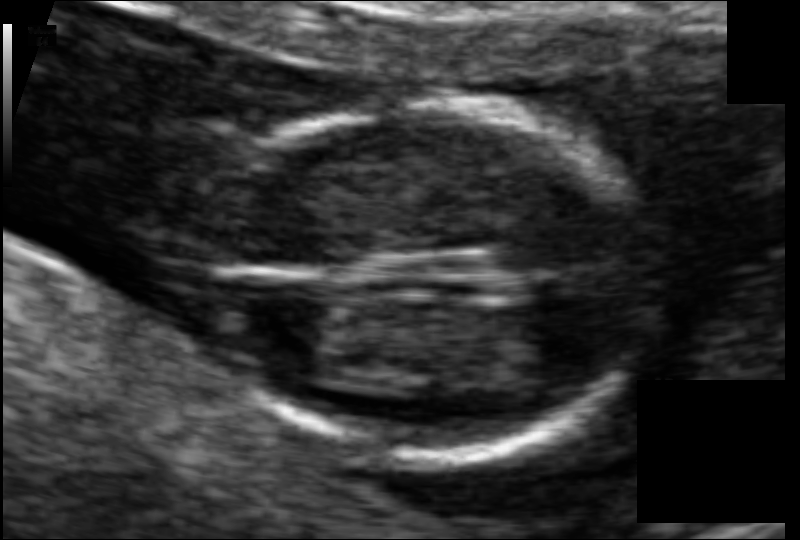
Fetal head ultrasound. Image width: 51.8 mm. Where is the fetal head?

Head bounding box: [194,103,656,460]